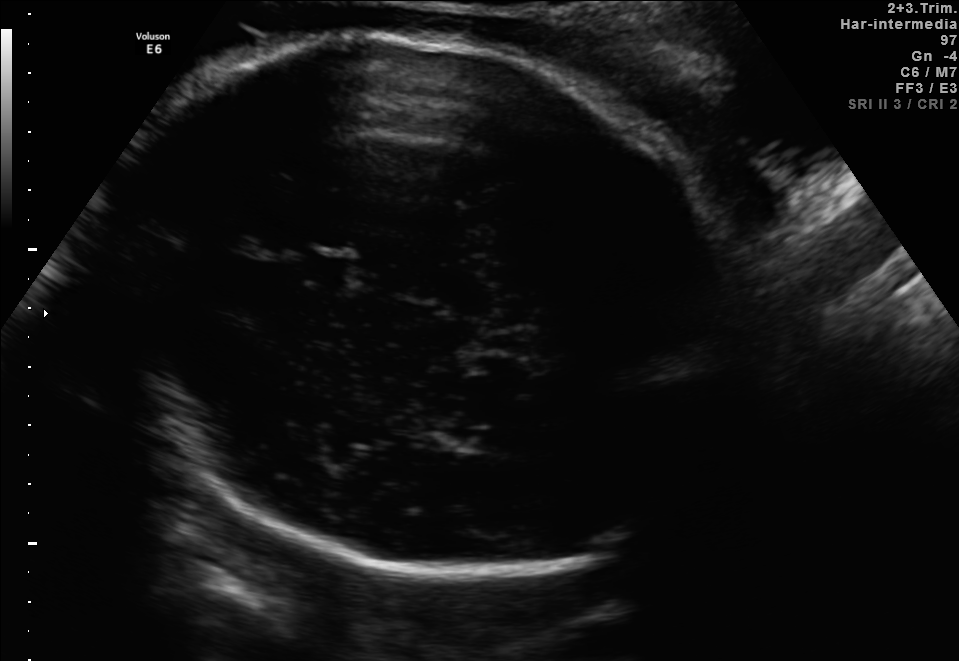
Fetal brain, trans-thalamic plane. Give [x1,y1,x2,y2] bounding boxes for each visible structure among: fetal head, CSP, LV.

Head: [98,27,751,578]
CSP: [307,254,347,286]